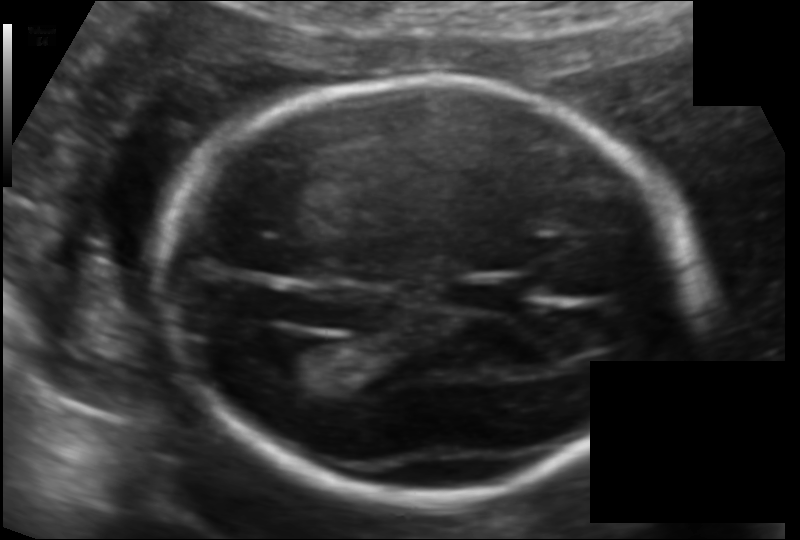
Fetal head ultrasound. Image width: 94.6 mm. Where is the fetal head?

Head bounding box: [162,78,697,498]